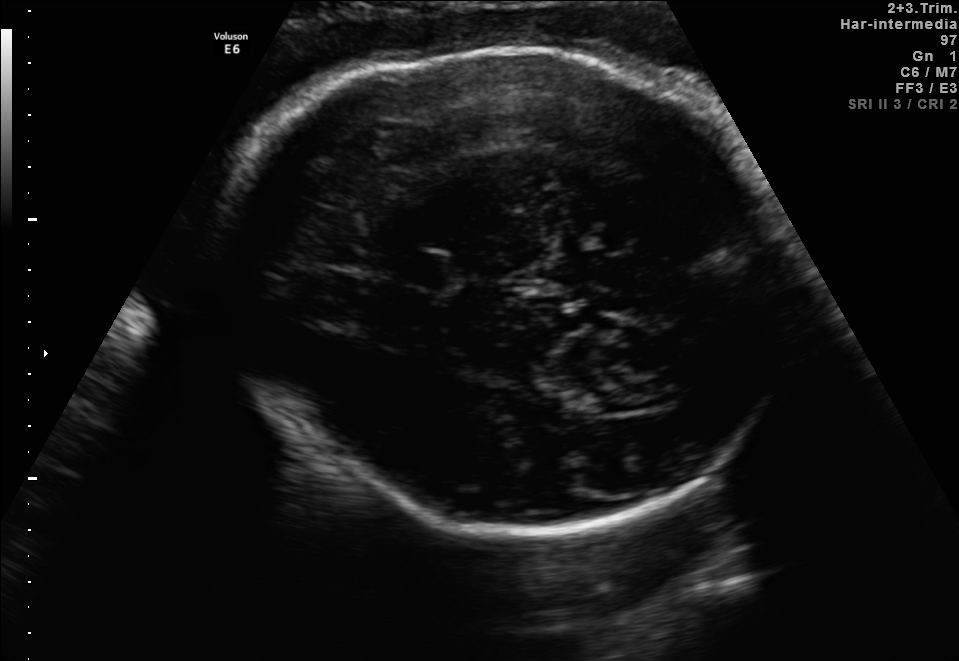
In this fetal brain, trans-thalamic plane, give the bounding box of the fetal head.

[206,46,807,531]